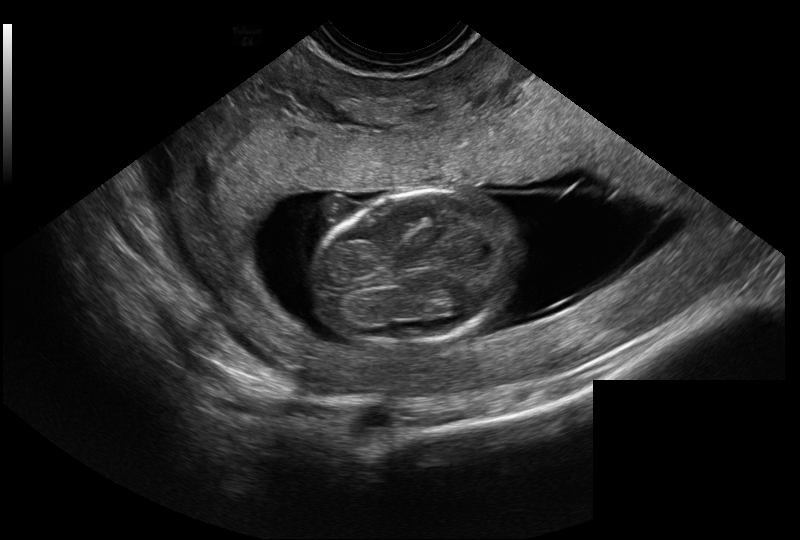
Estimate the fetal head circumference from this 2D ultrasound. Image width: 102.5 mm.

Head circumference: 75.6 mm.